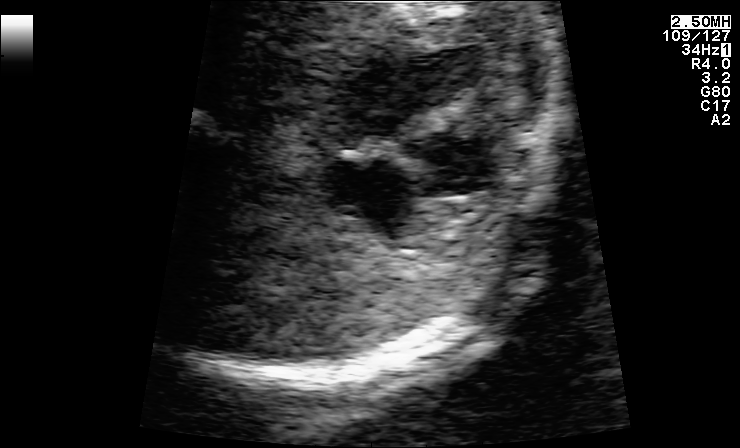
Classify this ultrasound image as one of these — fetal abdomen, fetal brain, fetal femur, fetal thorax, maternal cervix, or other. If it's fetal brain and one of the three standard brain planes (trans-thalamic, trans-cerebellum, trans-ventricular), name which.

Fetal thorax